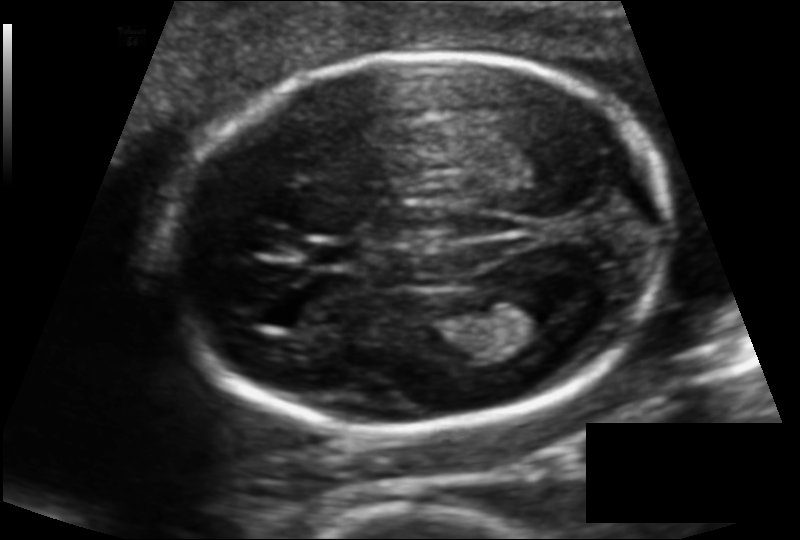
Fetal head ultrasound. Image width: 95.8 mm. Where is the cavum septum pellucidum?

CSP bounding box: [307,242,360,268]